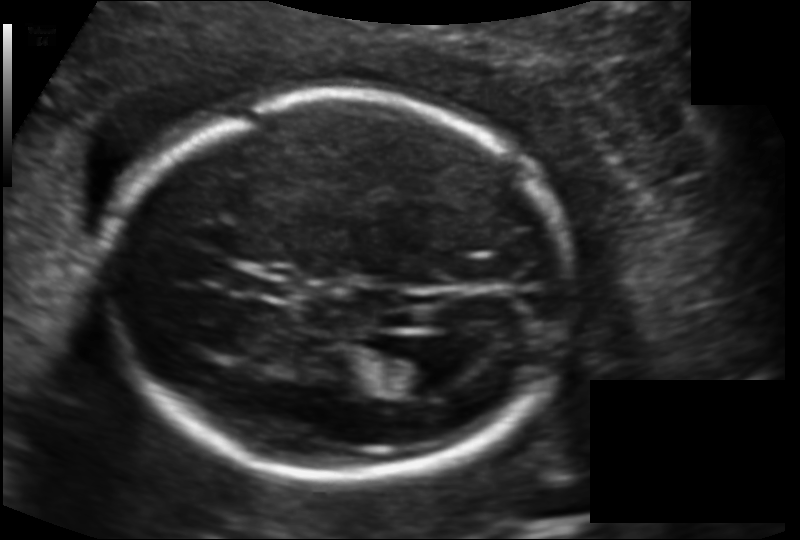
Fetal head ultrasound. Image width: 107.3 mm. Locate the cavum septum pellucidum.

CSP: [234,268,289,302]